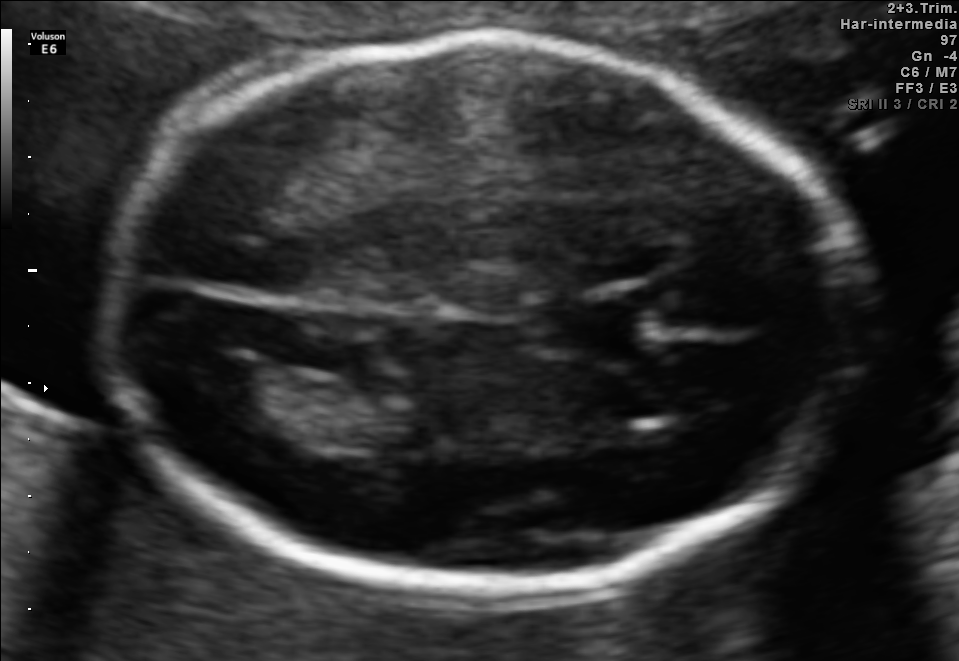
Fetal brain, trans-ventricular plane. Where is the fetal head?

Head bounding box: [96,30,869,593]